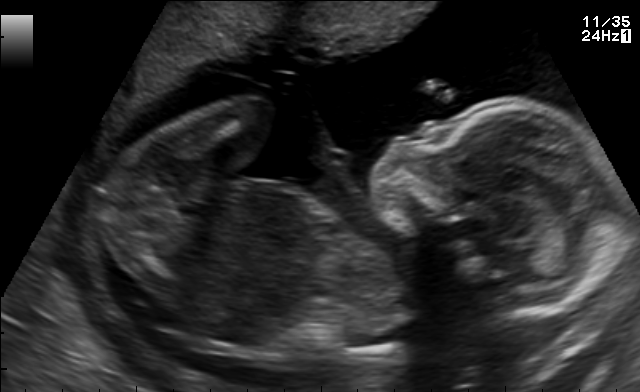
Which standard ultrasound plane is shown: fetal abdomen, fetal brain, fetal femur, fetal thorax, maternal cervix, or other? If it's fetal brain and one of the three standard brain planes (trans-thalamic, trans-cerebellum, trans-ventricular), name which.

Other